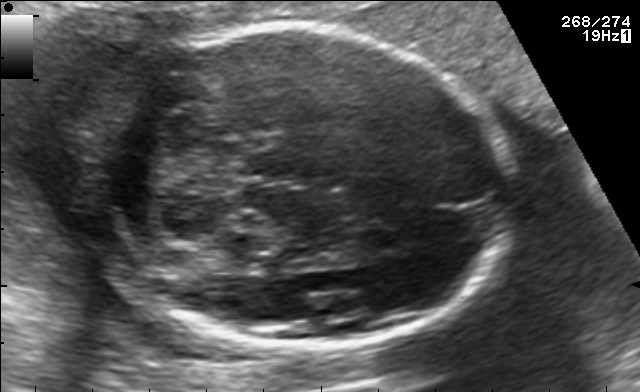
Fetal brain, trans-cerebellum plane. Locate the fetal head and, if visible, the cavum septum pellucidum (CSP) and lateral ventricle (LV). Give bounding boxes as [x1,y1,x2,y2].

Head: [91,26,511,348]